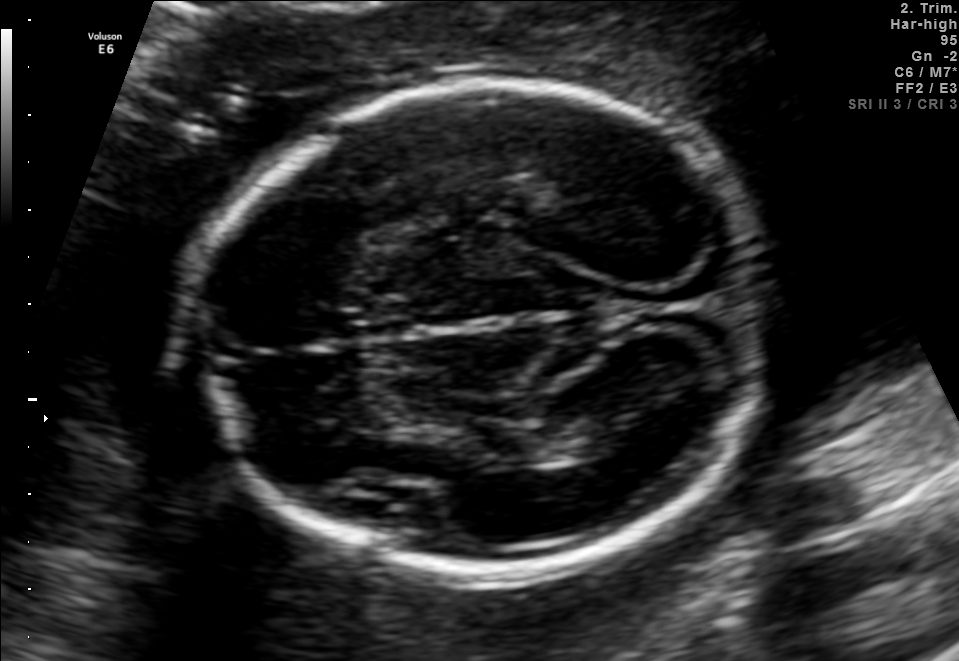
In this fetal brain, trans-thalamic plane, give the bounding box of the fetal head.

[194,82,777,563]